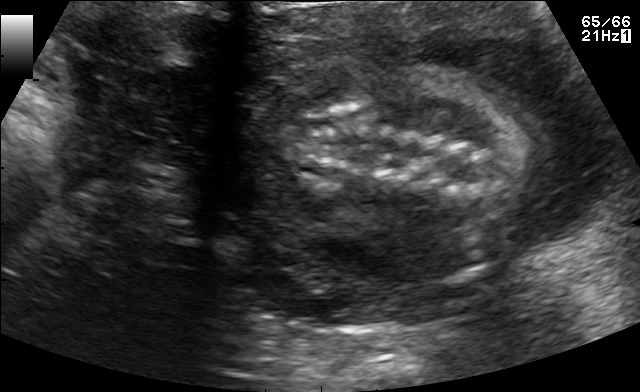
Which standard ultrasound plane is shown: fetal abdomen, fetal brain, fetal femur, fetal thorax, maternal cervix, or other? If it's fetal brain and one of the three standard brain planes (trans-thalamic, trans-cerebellum, trans-ventricular), name which.

Other